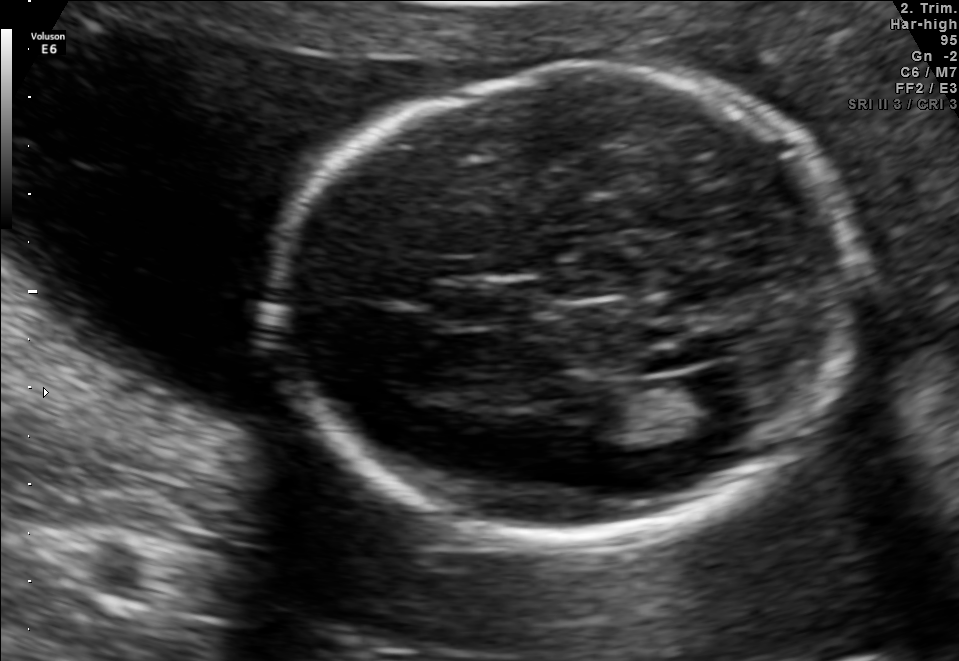
In this fetal brain, trans-ventricular plane, give bounding boxes for the head outline, cavum septum pellucidum (CSP), and lateral ventricle (LV), where visible.

Head: [263,54,870,551]
CSP: [437,285,534,323]
Lateral ventricle: [672,361,764,432]